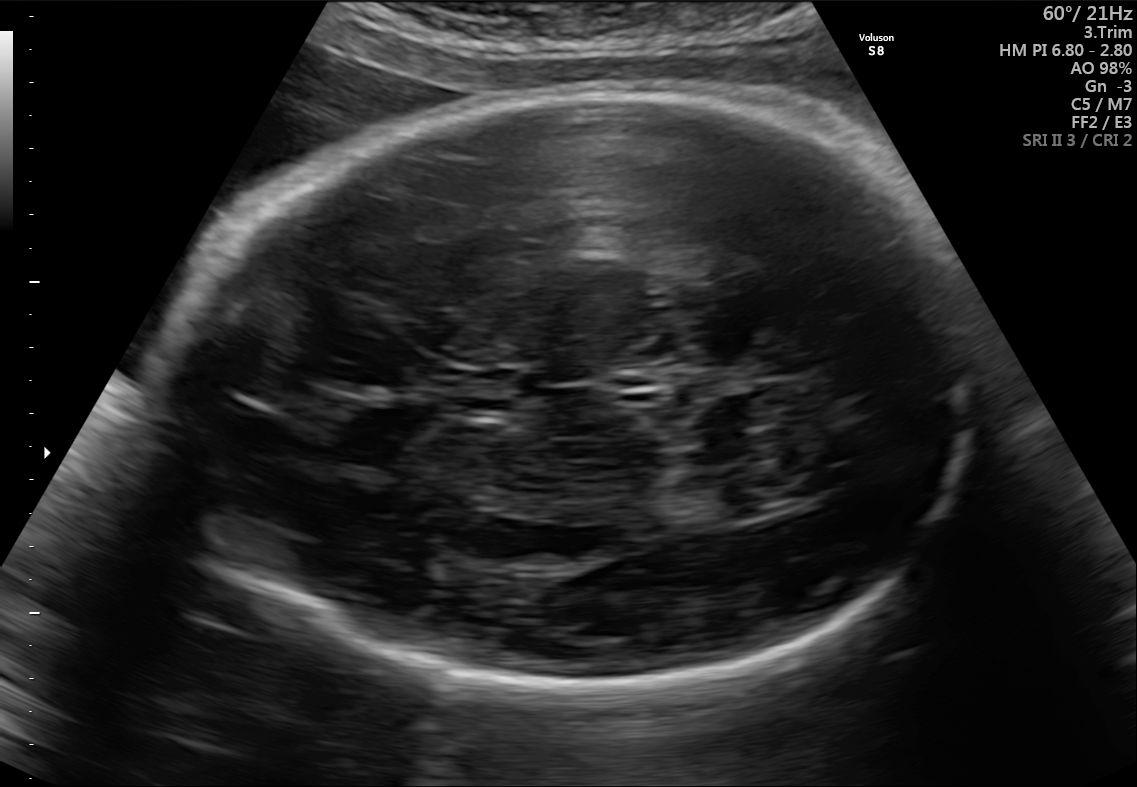
Fetal brain, trans-thalamic plane. Locate the fetal head and, if visible, the cavum septum pellucidum (CSP) and lateral ventricle (LV). Give bounding boxes as [x1,y1,x2,y2].

Head: [161,94,978,705]